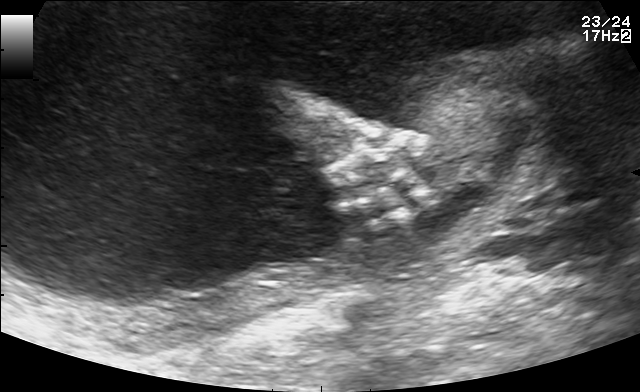
This is a 2D ultrasound frame. Does it show fetal abdomen, fetal brain, fetal femur, fetal thorax, maternal cervix, or other? If it's fetal brain and one of the three standard brain planes (trans-thalamic, trans-cerebellum, trans-ventricular), name which.

Other